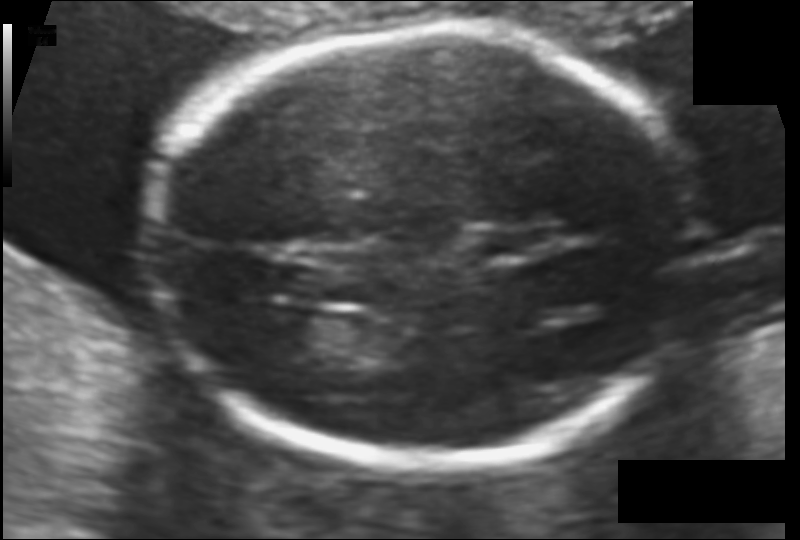
From this fetal ultrasound, estimate the head circumference (image width 82.1 mm).

Head circumference: 164.4 mm.